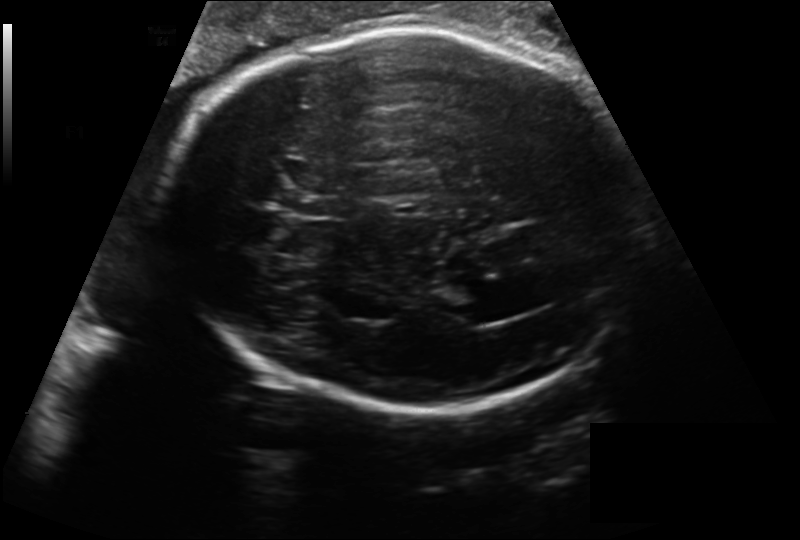
Fetal head ultrasound. Image width: 174.3 mm. Locate the fetal head and, if visible, the cavum septum pellucidum (CSP) and lateral ventricle (LV). Give bounding boxes as [x1,y1,x2,y2].

Head: [163,30,646,410]
CSP: [302,196,343,219]
Lateral ventricle: [448,297,505,330]